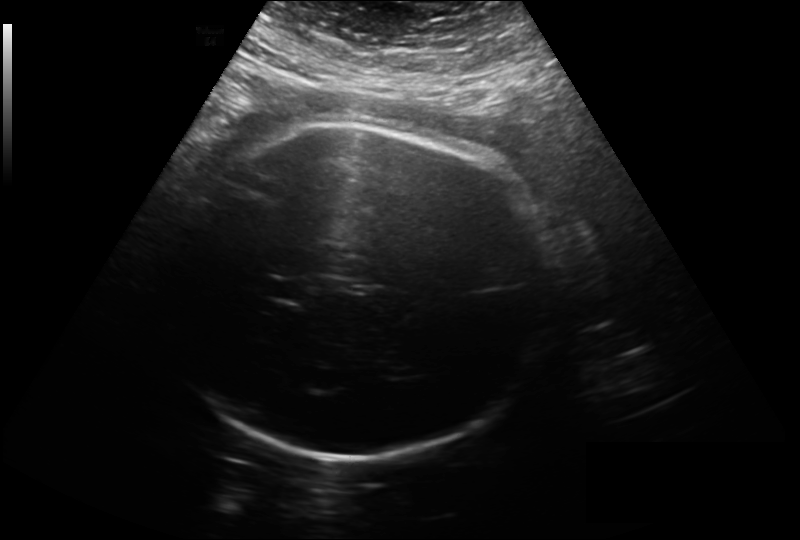
Measure the fetal head circumference shown in this ultrasound image. Image width: 208.8 mm.

Head circumference: 307.7 mm.